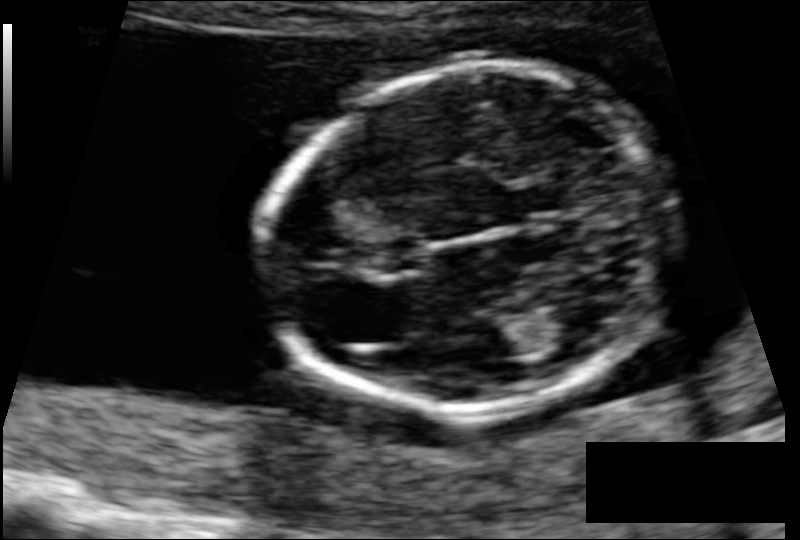
In this fetal head ultrasound, give the bounding box of the lateral ventricle. Image width: 70.5 mm.

[537,300,608,351]